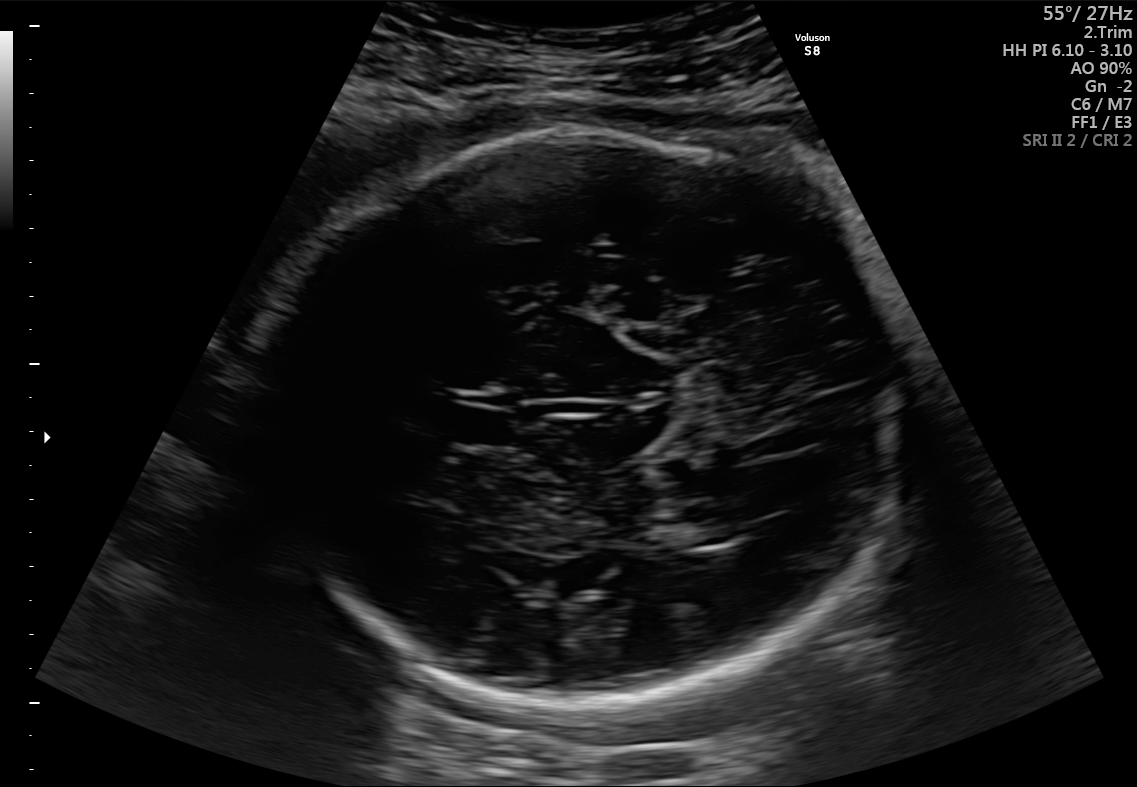
Fetal brain, trans-thalamic plane. Where is the lateral ventricle?

Lateral ventricle bounding box: [652,510,740,552]